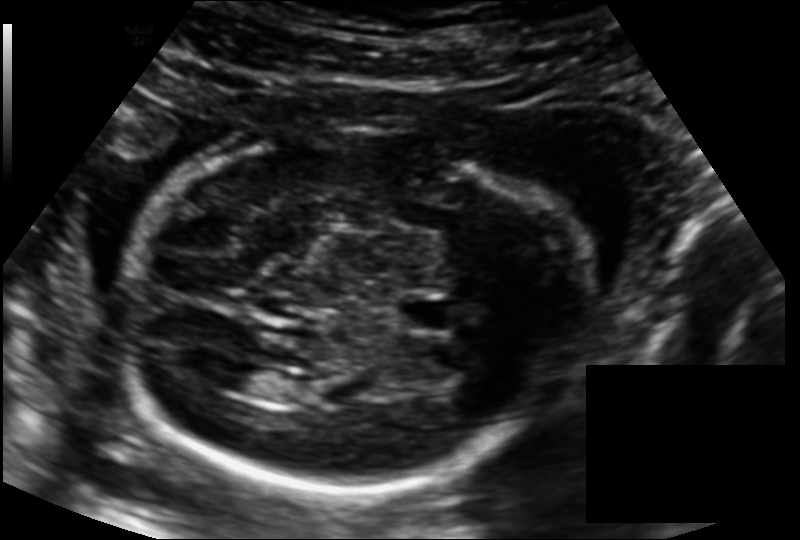
Fetal head ultrasound. Image width: 111.3 mm. Locate the fetal head.

Head: [118,125,588,489]